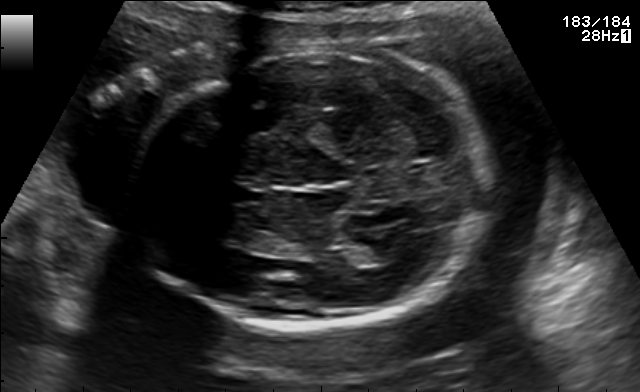
Identify the standard plane in this ultrasound image: fetal abdomen, fetal brain, fetal femur, fetal thorax, maternal cervix, or other. If it's fetal brain and one of the three standard brain planes (trans-thalamic, trans-cerebellum, trans-ventricular), name which.

Fetal brain (trans-thalamic plane)